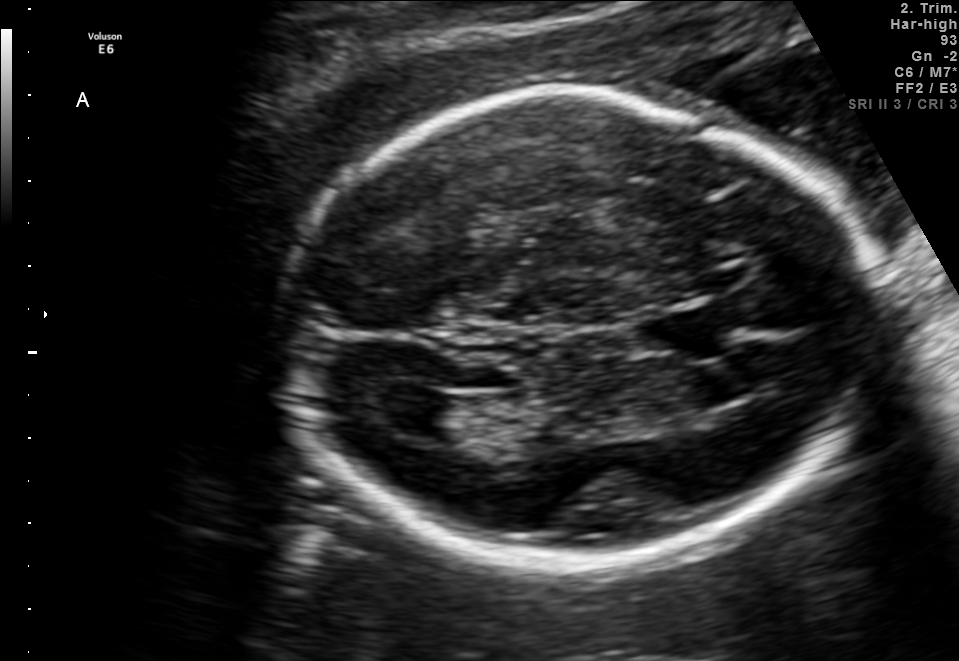
Fetal brain, trans-ventricular plane. Locate the cavum septum pellucidum.

CSP: [630,309,702,354]